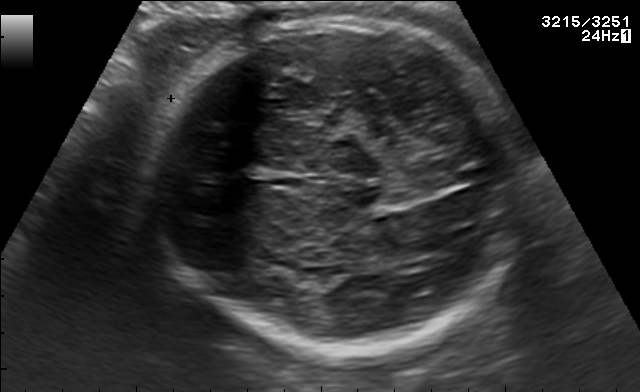
In this fetal brain, trans-thalamic plane, give bounding boxes for the head outline, cavum septum pellucidum (CSP), and lateral ventricle (LV), where visible.

Head: [142,20,522,356]